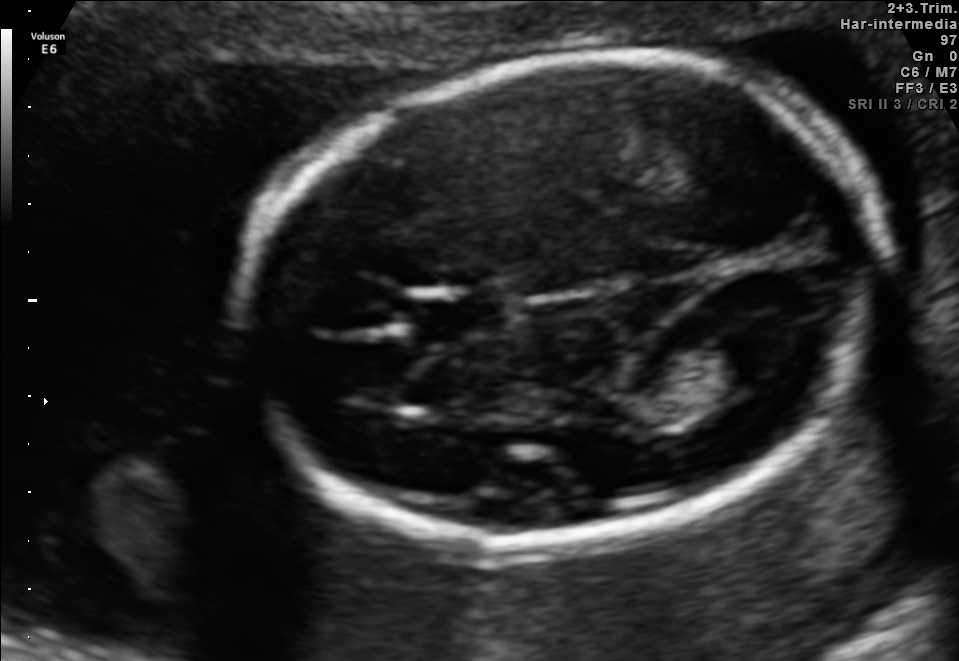
In this fetal brain, trans-ventricular plane, give the bounding box of the lateral ventricle.

[702,306,809,395]